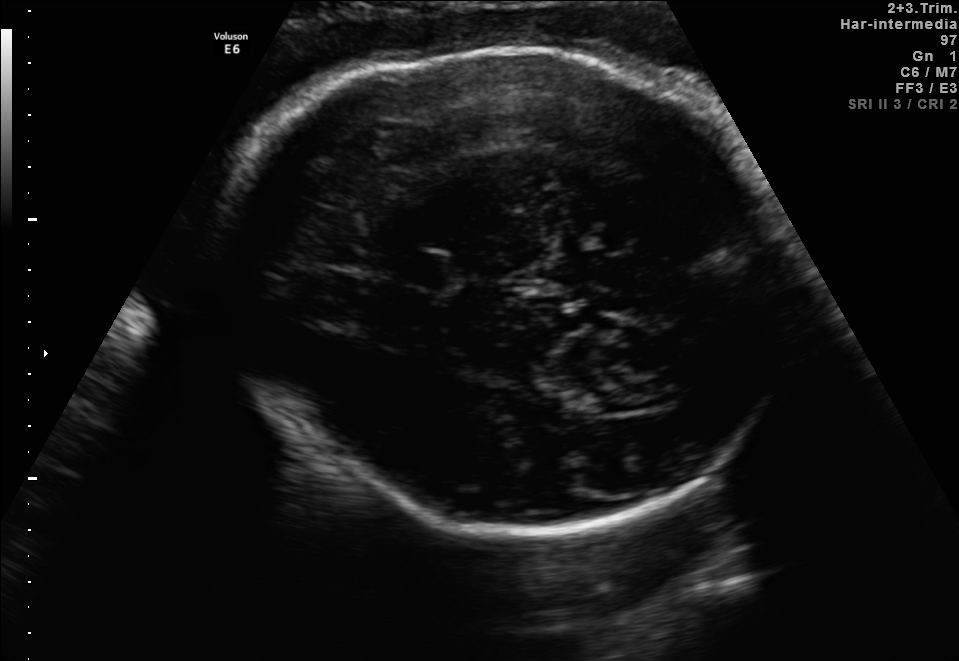
In this fetal brain, trans-thalamic plane, give the bounding box of the lateral ventricle.

[584,378,671,419]